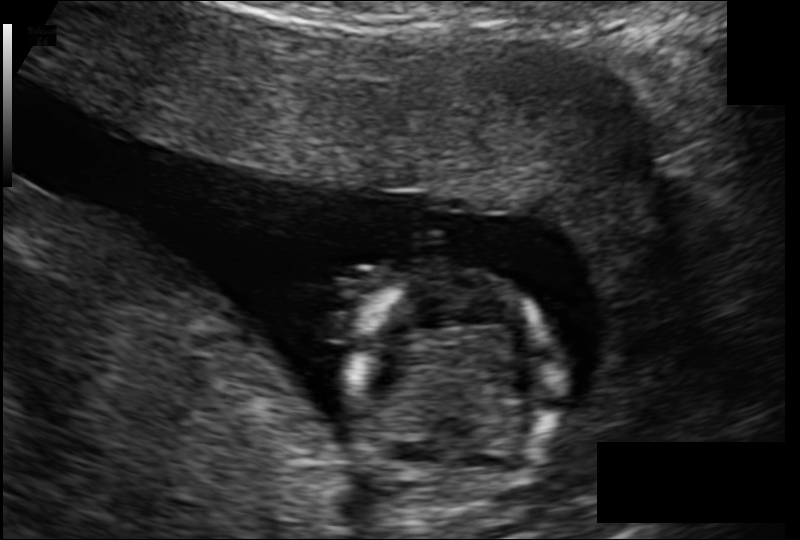
In this fetal head ultrasound, give the bounding box of the fetal head. Image width: 98.6 mm.

[344,270,560,511]